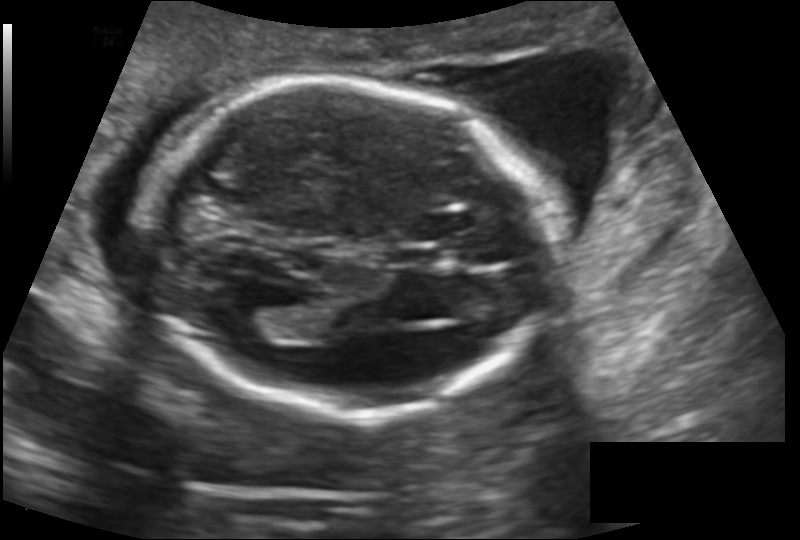
Fetal head ultrasound. Image width: 116.4 mm. Give [x1,y1,x2,y2] bounding boxes for each visible structure among: fetal head, CSP, LV.

Head: [143,80,553,417]
CSP: [387,247,444,267]
Lateral ventricle: [227,307,280,341]